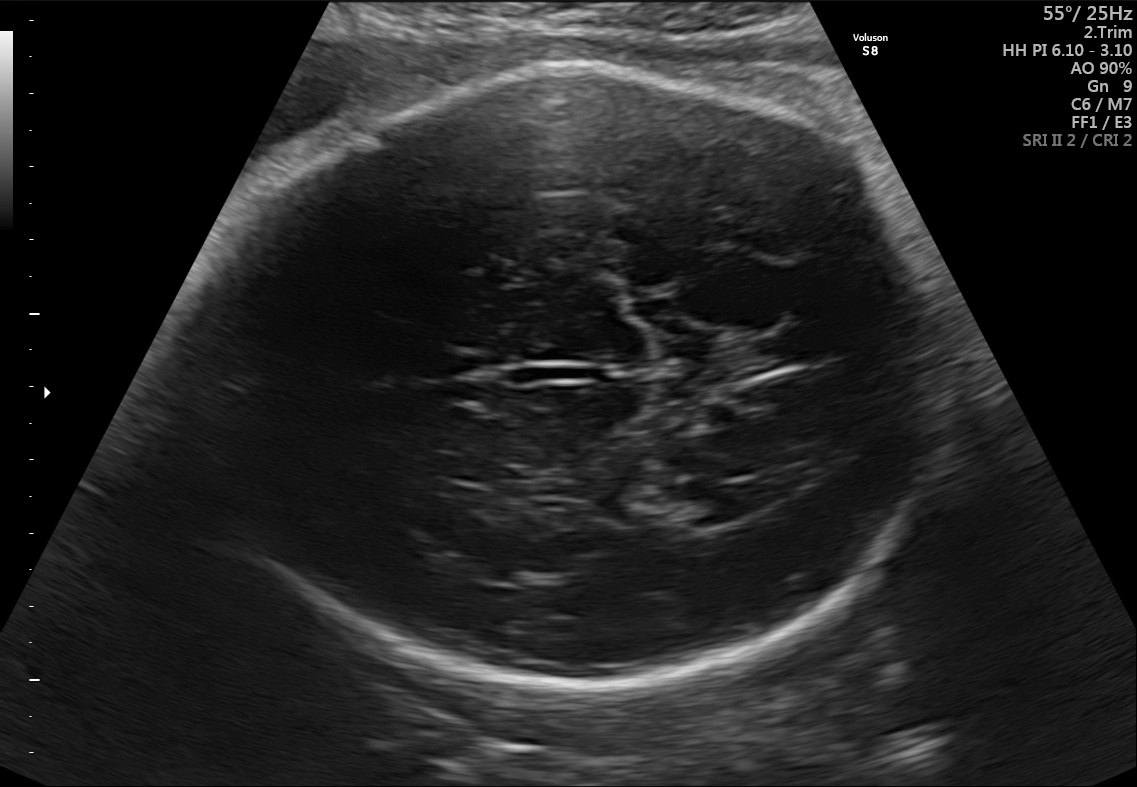
Fetal brain, trans-ventricular plane. Where is the fetal head?

Head bounding box: [186,65,953,691]